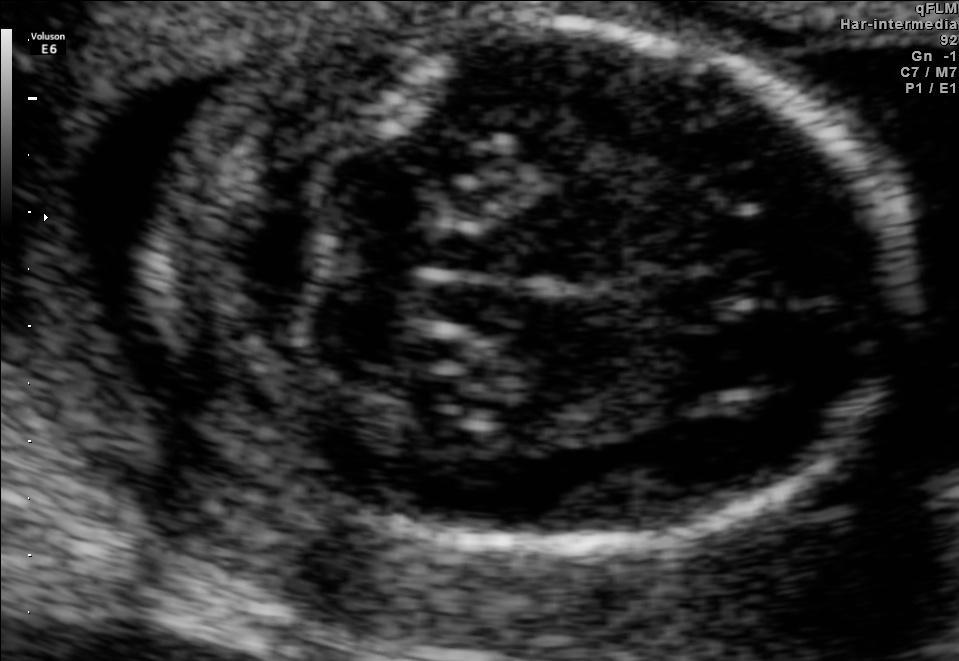
Classify this ultrasound image as one of these — fetal abdomen, fetal brain, fetal femur, fetal thorax, maternal cervix, or other. If it's fetal brain and one of the three standard brain planes (trans-thalamic, trans-cerebellum, trans-ventricular), name which.

Fetal brain (trans-cerebellum plane)